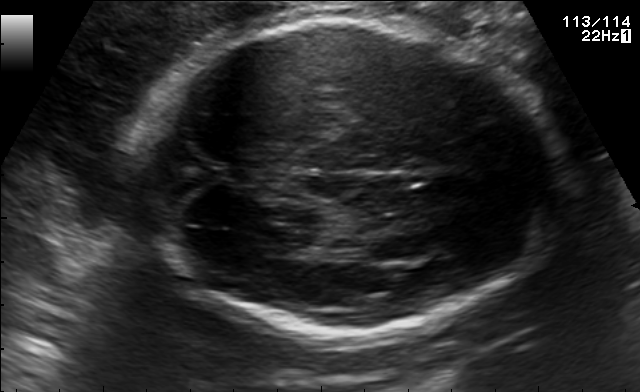
Fetal brain, trans-thalamic plane. Locate the fetal head.

Head: [131,18,577,336]